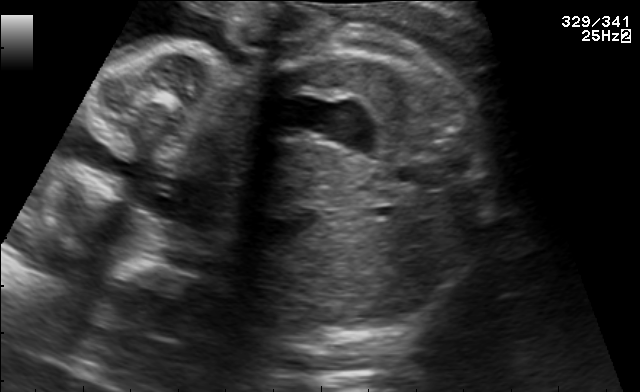
Identify the standard plane in this ultrasound image: fetal abdomen, fetal brain, fetal femur, fetal thorax, maternal cervix, or other. If it's fetal brain and one of the three standard brain planes (trans-thalamic, trans-cerebellum, trans-ventricular), name which.

Fetal abdomen